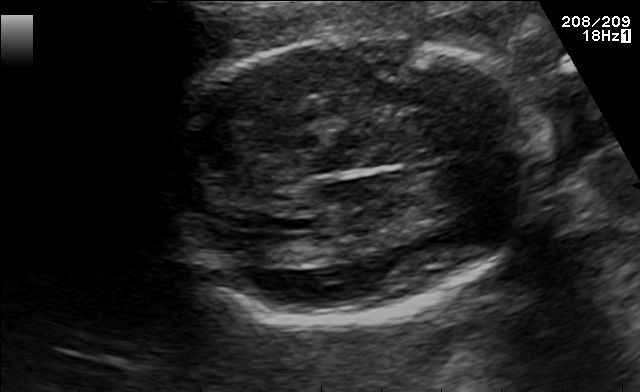
Fetal brain, trans-thalamic plane. Locate the lateral ventricle.

Lateral ventricle: [246,234,314,264]